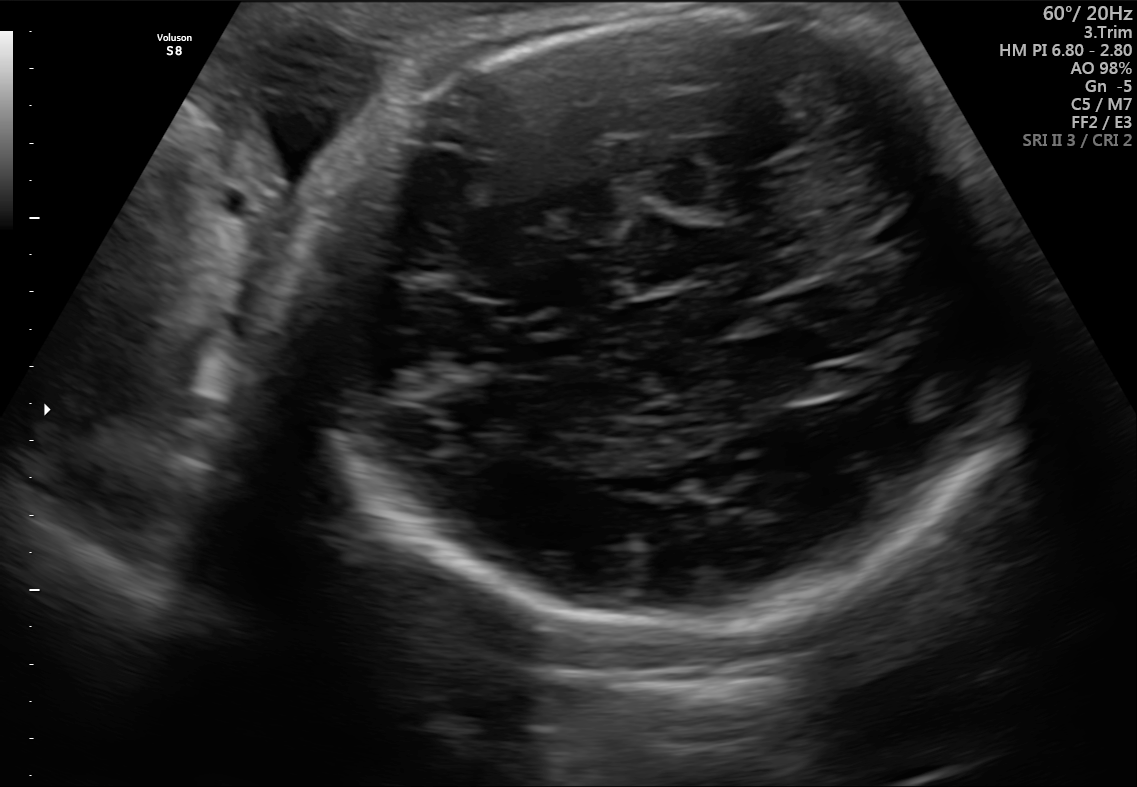
In this fetal brain, trans-cerebellum plane, give the bounding box of the fetal head.

[314,8,1020,631]